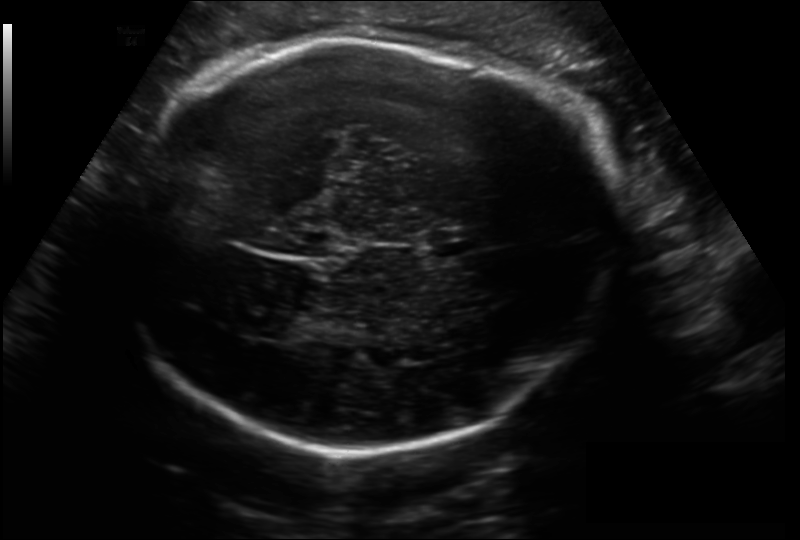
In this fetal head ultrasound, give the bounding box of the lateral ventricle. Image width: 164.9 mm.

[224,300,292,341]